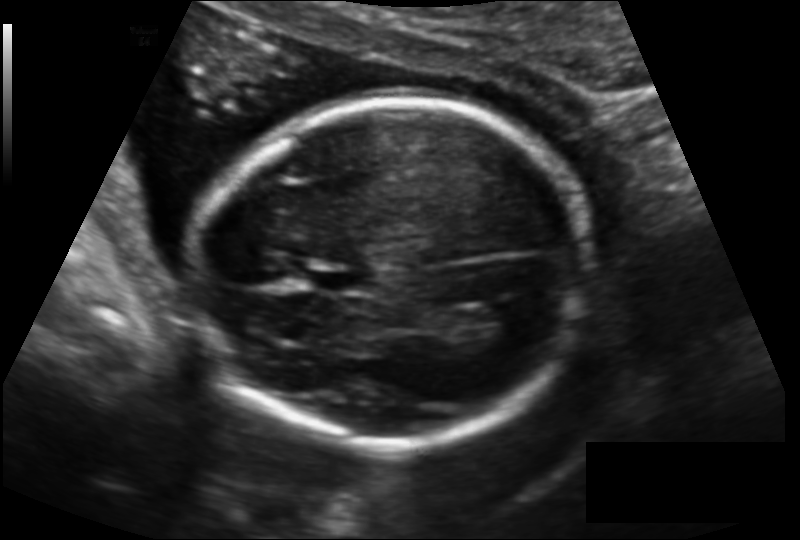
Measure the fetal head circumference shown in this ultrasound image. Image width: 111.8 mm.

Head circumference: 167.3 mm.